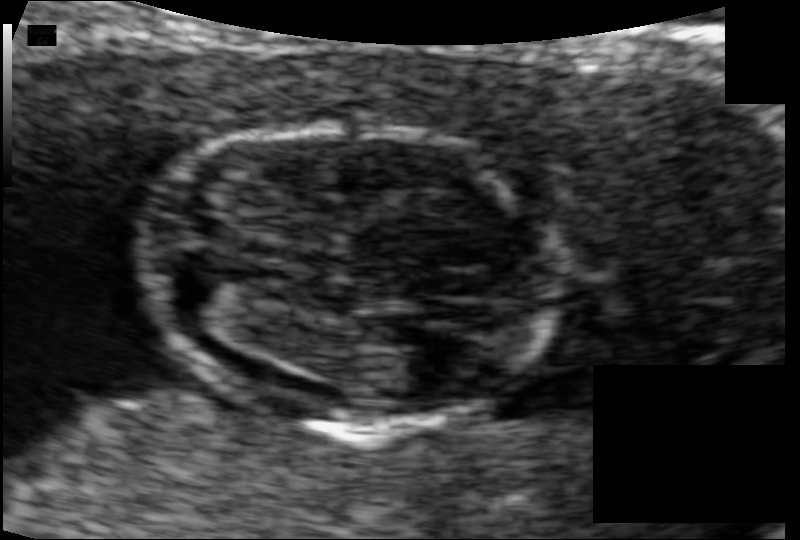
In this fetal head ultrasound, give bounding boxes for the head outline, cavum septum pellucidum (CSP), and lateral ventricle (LV), where visible. Image width: 52.6 mm.

Head: [144,128,551,428]